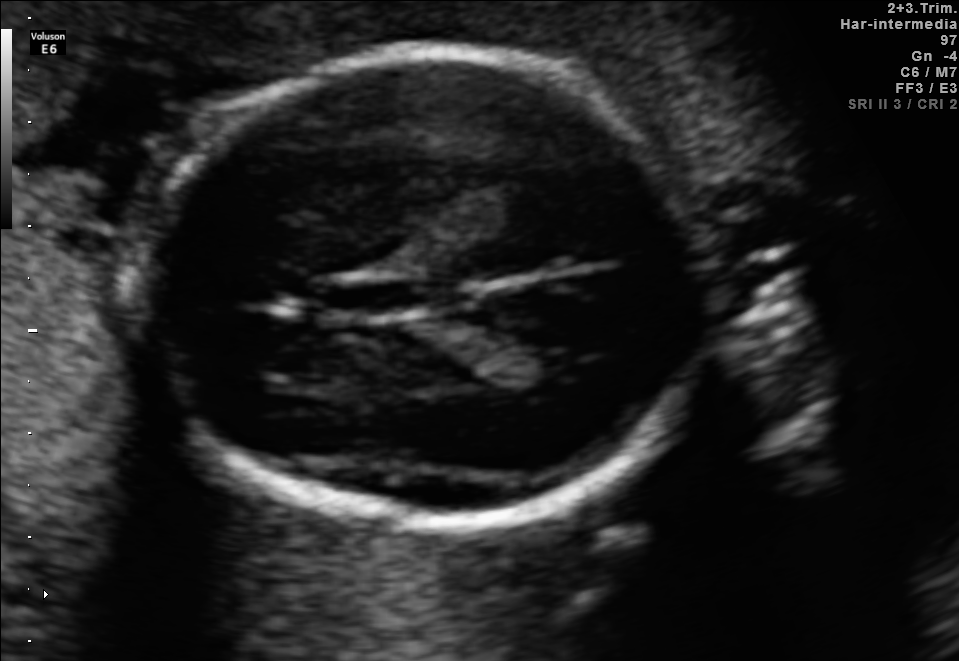
Fetal brain, trans-thalamic plane. Give [x1,y1,x2,y2] bounding boxes for each visible structure among: fetal head, CSP, LV.

Head: [127,53,708,514]